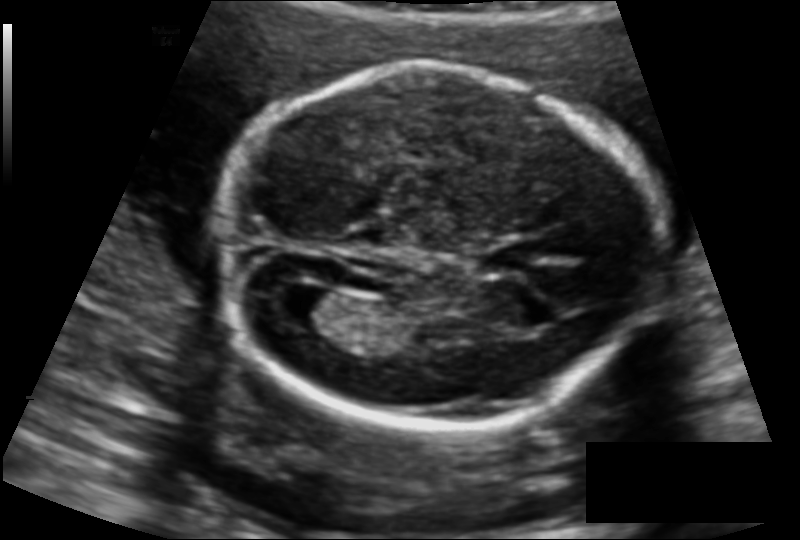
In this fetal head ultrasound, give the bounding box of the cavum septum pellucidum. Image width: 101.8 mm.

[484,242,539,274]